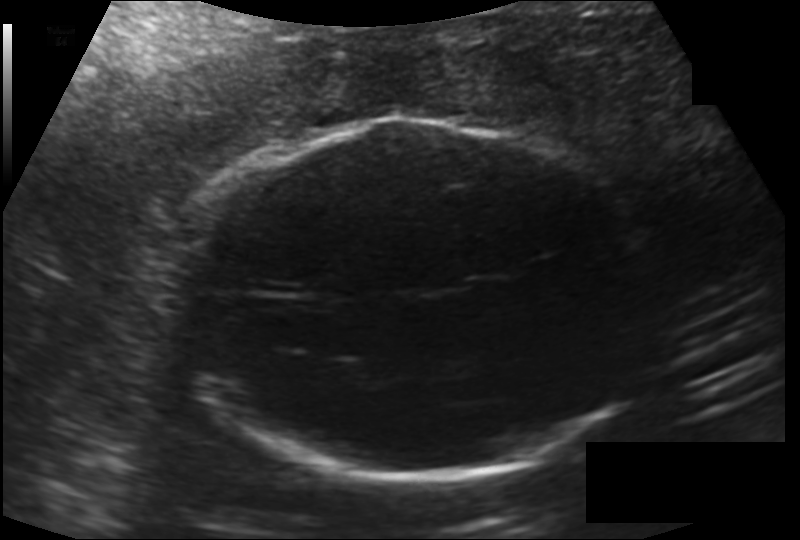
From this fetal ultrasound, estimate the head circumference (image width 140.8 mm).

Head circumference: 238.5 mm.